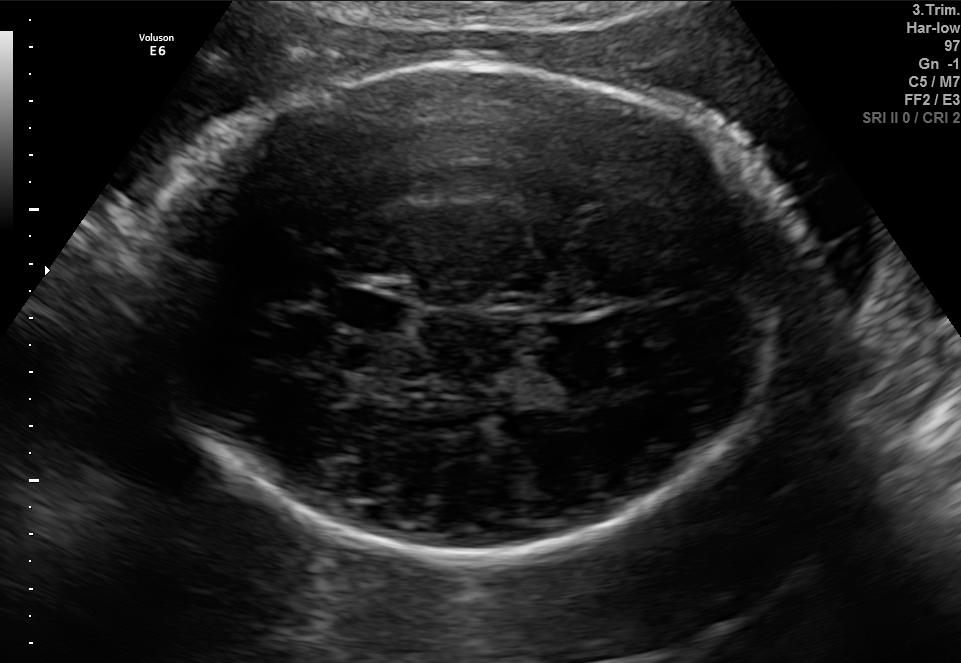
Fetal brain, trans-thalamic plane. Locate the fetal head.

Head: [145,60,788,559]